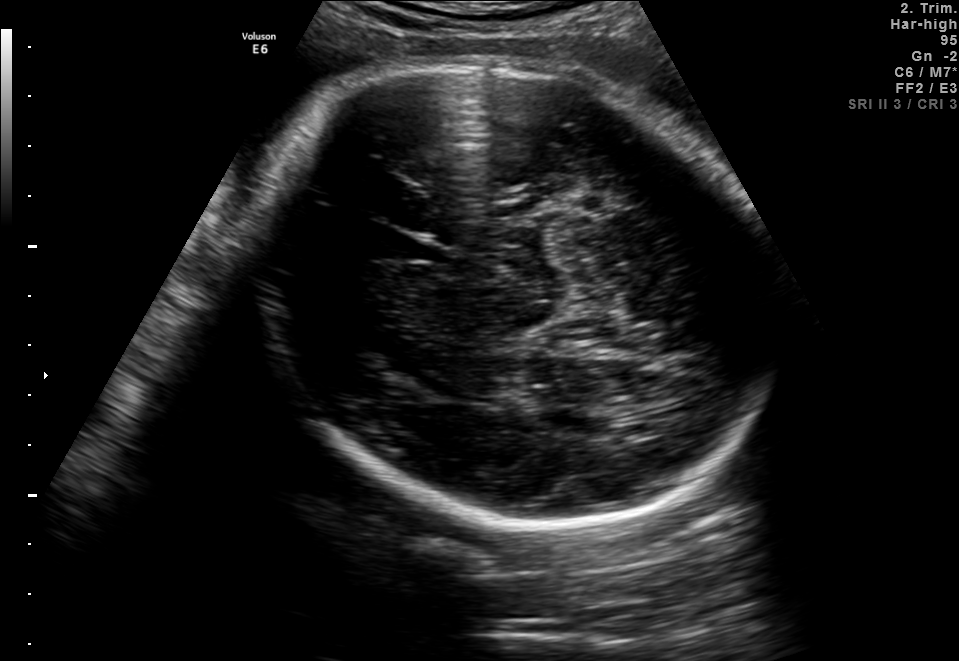
In this fetal brain, trans-thalamic plane, give the bounding box of the fetal head.

[240,57,771,530]